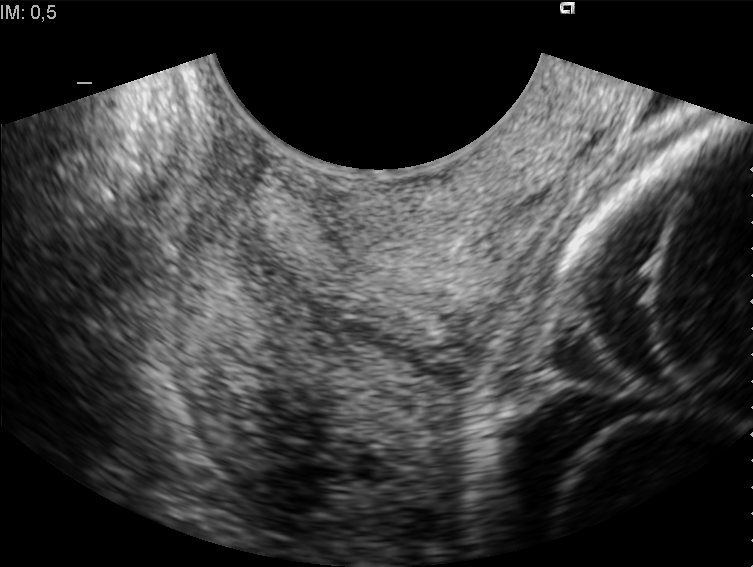
This is a 2D ultrasound frame. Does it show fetal abdomen, fetal brain, fetal femur, fetal thorax, maternal cervix, or other? If it's fetal brain and one of the three standard brain planes (trans-thalamic, trans-cerebellum, trans-ventricular), name which.

Maternal cervix